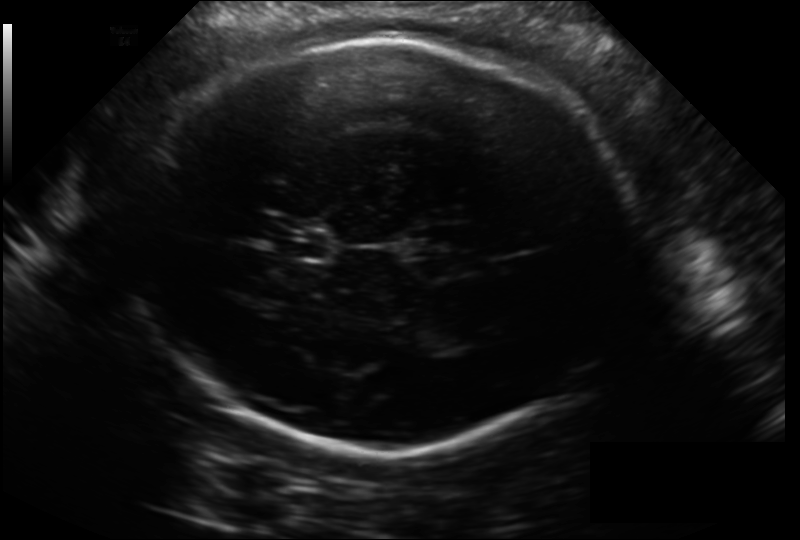
What is the fetal head circumference? Image width is 168.5 mm.

311.4 mm